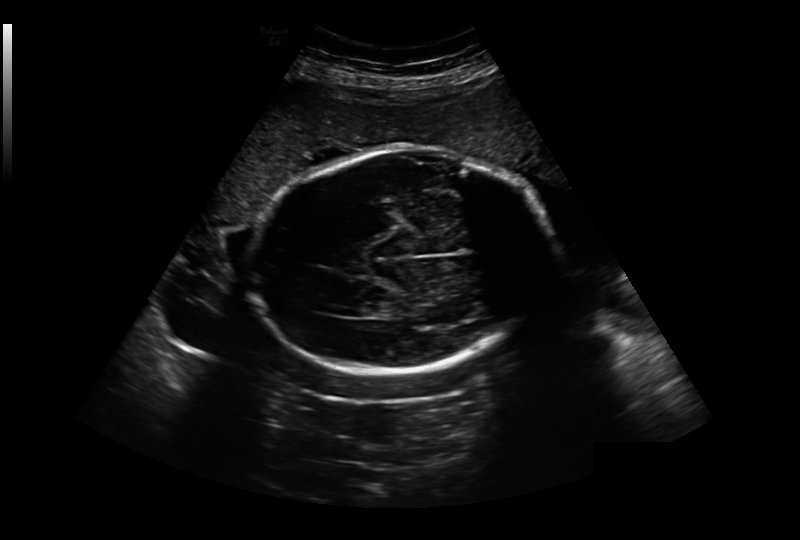
Fetal head ultrasound. Image width: 278.8 mm. Locate the fetal head and, if visible, the cavum septum pellucidum (CSP) and lateral ventricle (LV). Give bounding boxes as [x1,y1,x2,y2].

Head: [249,147,556,372]